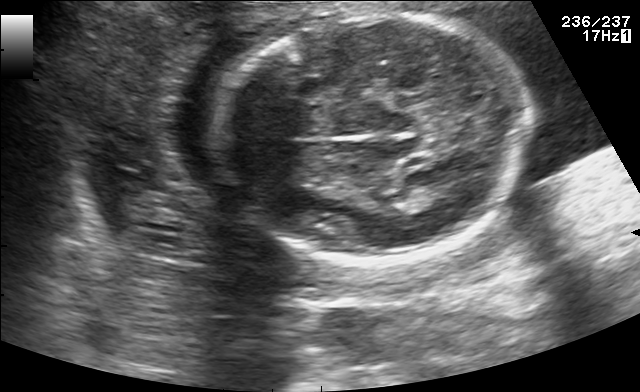
Fetal brain, trans-thalamic plane. Locate the fetal head.

Head: [214,10,532,263]